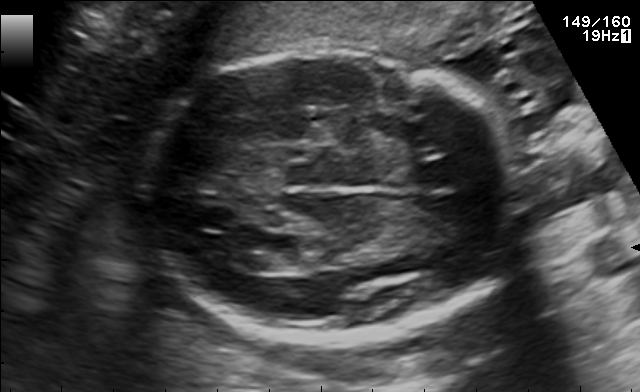
This is a 2D ultrasound frame. Does it show fetal abdomen, fetal brain, fetal femur, fetal thorax, maternal cervix, or other? If it's fetal brain and one of the three standard brain planes (trans-thalamic, trans-cerebellum, trans-ventricular), name which.

Fetal brain (trans-ventricular plane)